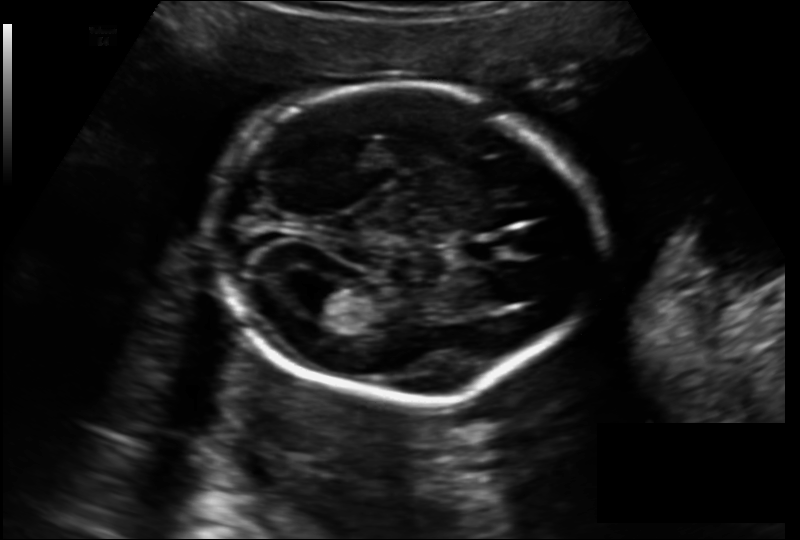
Fetal head ultrasound. Image width: 125.9 mm. Where is the cavum septum pellucidum?

CSP bounding box: [461,237,505,264]